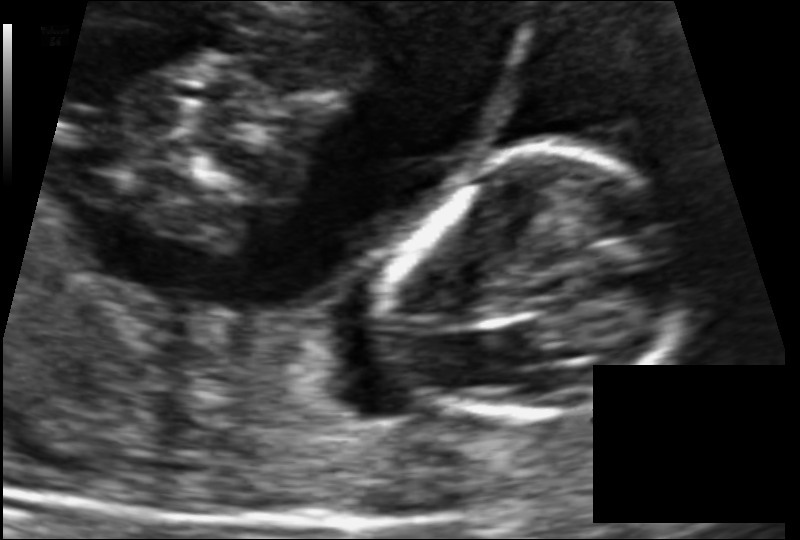
Fetal head ultrasound. Image width: 69.1 mm. Give [x1,y1,x2,y2] bounding boxes for each visible structure among: fetal head, CSP, LV.

Head: [383,154,682,437]